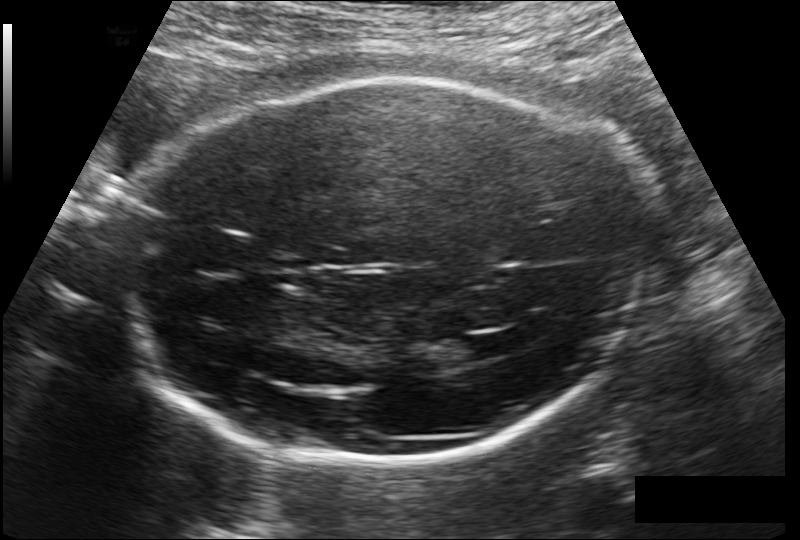
Fetal head ultrasound. Image width: 142.1 mm. Where is the fetal head?

Head bounding box: [125,80,647,465]